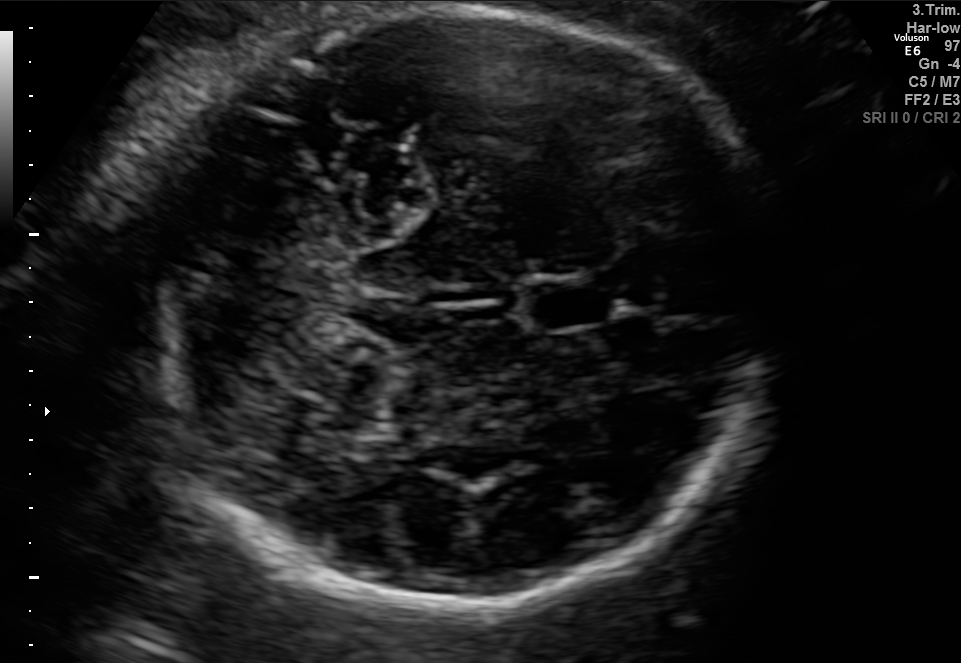
Fetal brain, trans-cerebellum plane. Locate the cavum septum pellucidum.

CSP: [523,276,612,334]